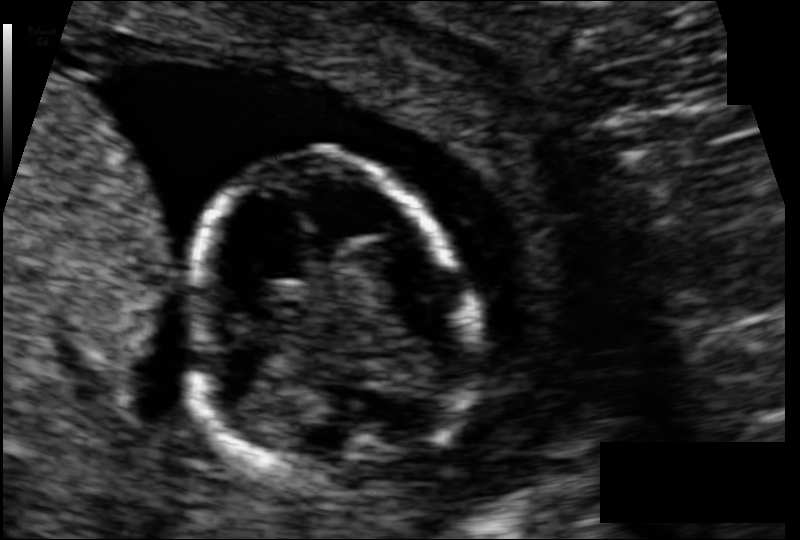
Fetal head ultrasound. Image width: 60.7 mm. Locate the fetal head and, if visible, the cavum septum pellucidum (CSP) and lateral ventricle (LV). Give bounding boxes as [x1,y1,x2,y2].

Head: [192,154,466,487]